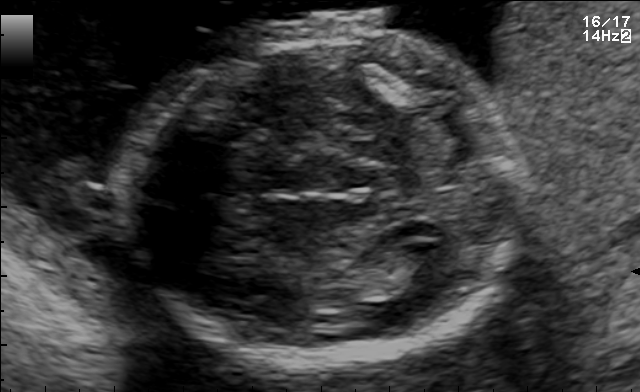
Fetal brain, trans-thalamic plane. Locate the fetal head and, if visible, the cavum septum pellucidum (CSP) and lateral ventricle (LV). Give bounding boxes as [x1,y1,x2,y2].

Head: [121,23,519,361]